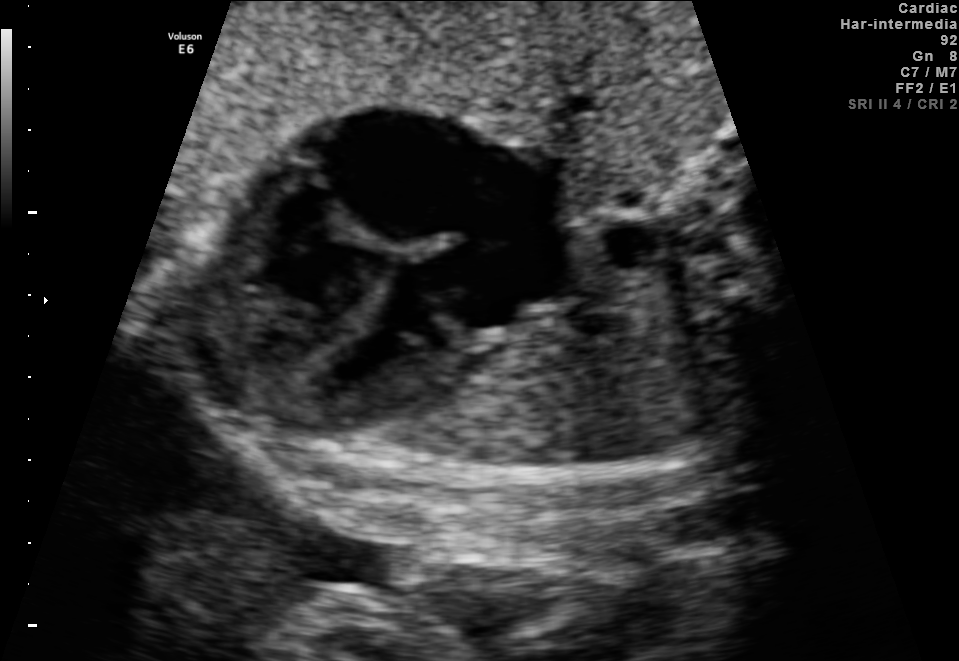
Identify the standard plane in this ultrasound image: fetal abdomen, fetal brain, fetal femur, fetal thorax, maternal cervix, or other. If it's fetal brain and one of the three standard brain planes (trans-thalamic, trans-cerebellum, trans-ventricular), name which.

Fetal thorax